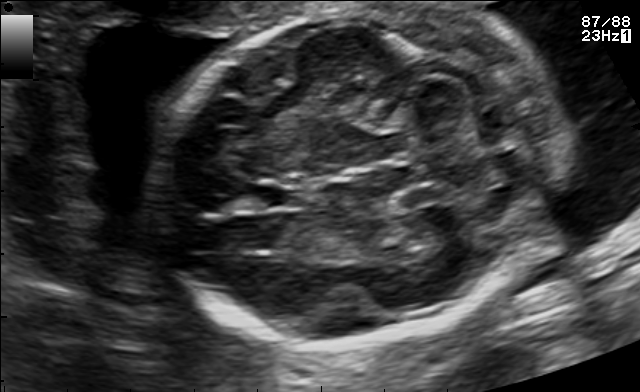
Classify this ultrasound image as one of these — fetal abdomen, fetal brain, fetal femur, fetal thorax, maternal cervix, or other. If it's fetal brain and one of the three standard brain planes (trans-thalamic, trans-cerebellum, trans-ventricular), name which.

Fetal brain (trans-cerebellum plane)